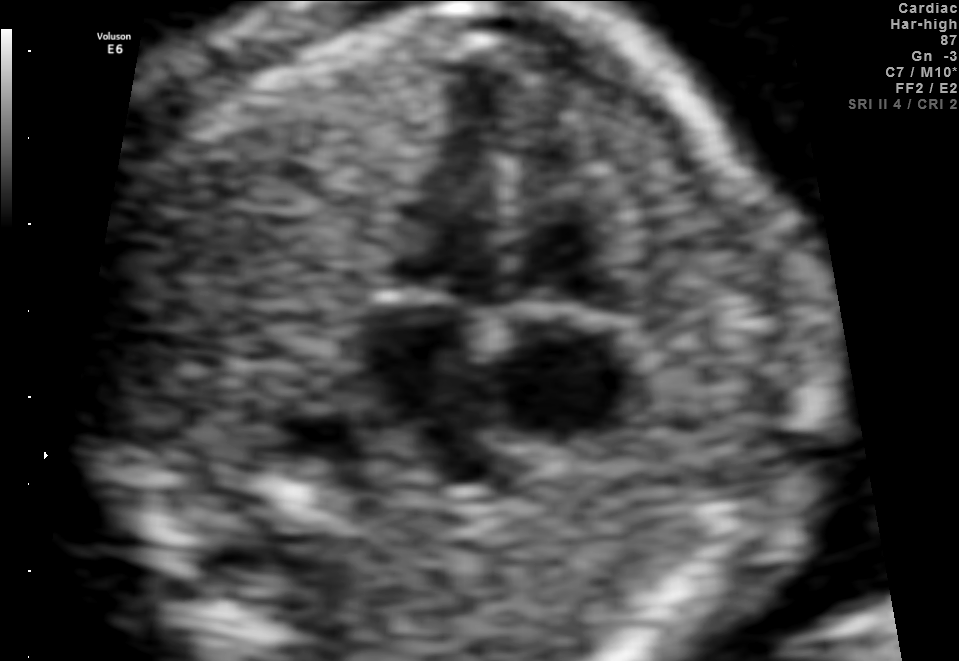
Classify this ultrasound image as one of these — fetal abdomen, fetal brain, fetal femur, fetal thorax, maternal cervix, or other. If it's fetal brain and one of the three standard brain planes (trans-thalamic, trans-cerebellum, trans-ventricular), name which.

Fetal thorax